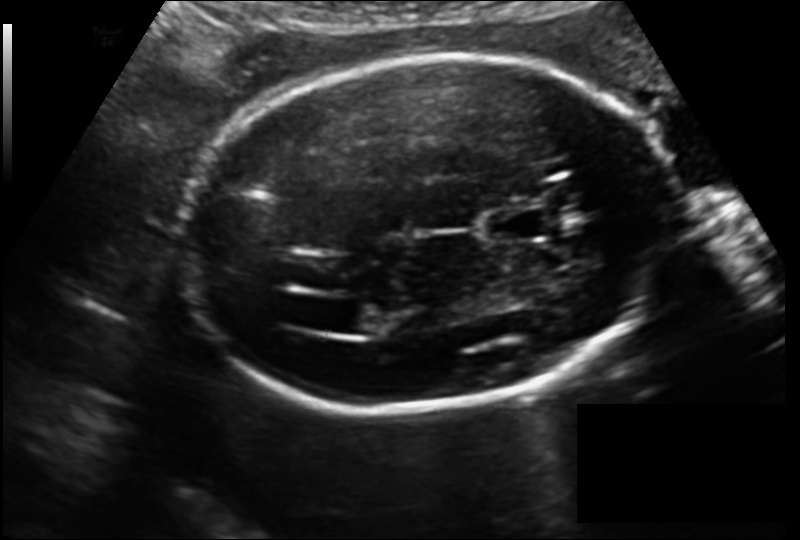
In this fetal head ultrasound, give the bounding box of the fetal head. Image width: 120.3 mm.

[177,53,675,410]